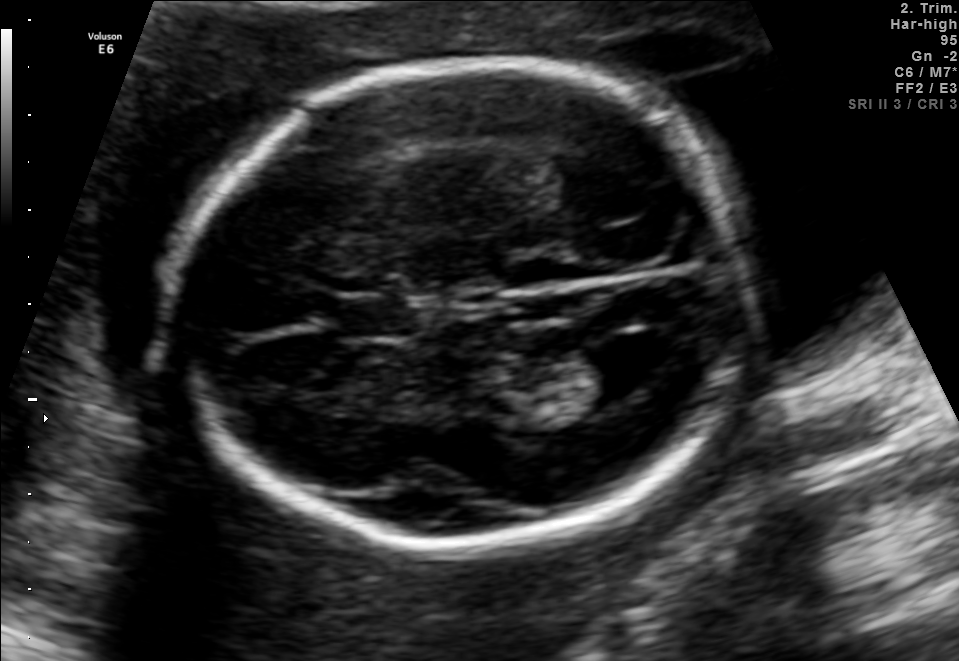
Fetal brain, trans-ventricular plane. Locate the fetal head.

Head: [160,57,761,562]